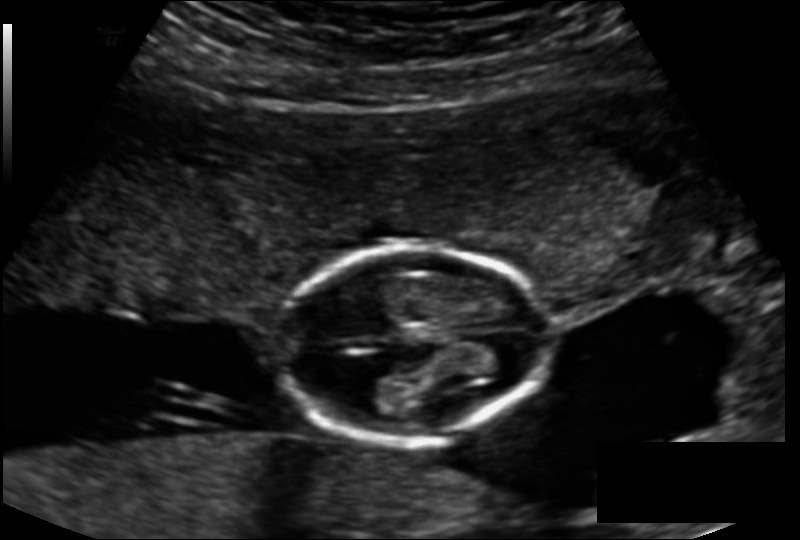
What is the fetal head circumference? Image width is 114.3 mm.

111.5 mm